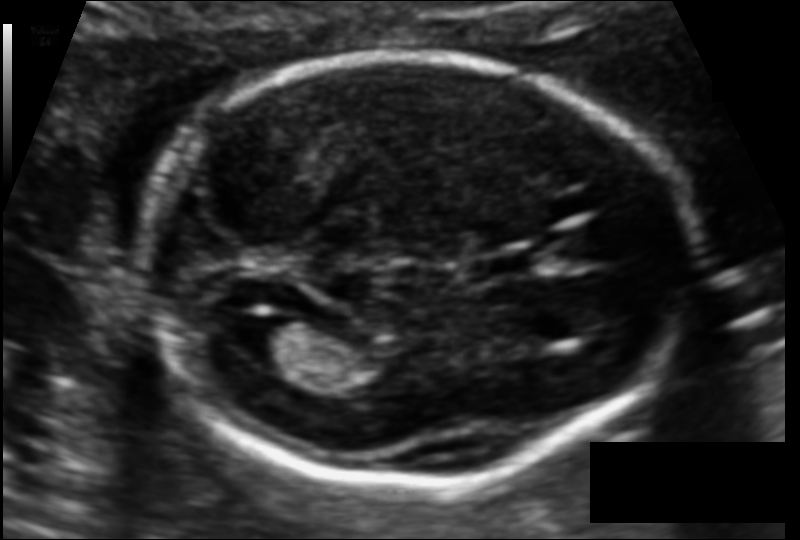
In this fetal head ultrasound, give the bounding box of the lateral ventricle. Image width: 85.1 mm.

[229,310,306,370]